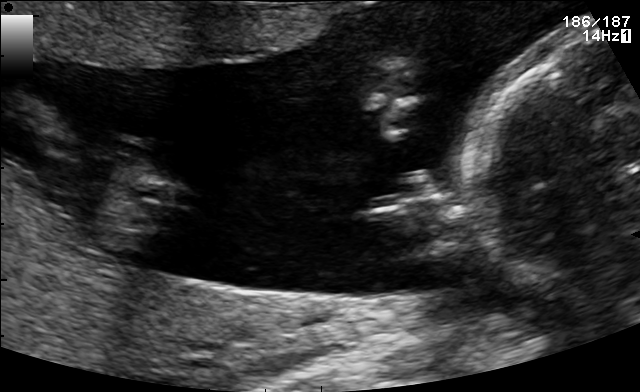
This is a 2D ultrasound frame. Does it show fetal abdomen, fetal brain, fetal femur, fetal thorax, maternal cervix, or other? If it's fetal brain and one of the three standard brain planes (trans-thalamic, trans-cerebellum, trans-ventricular), name which.

Other